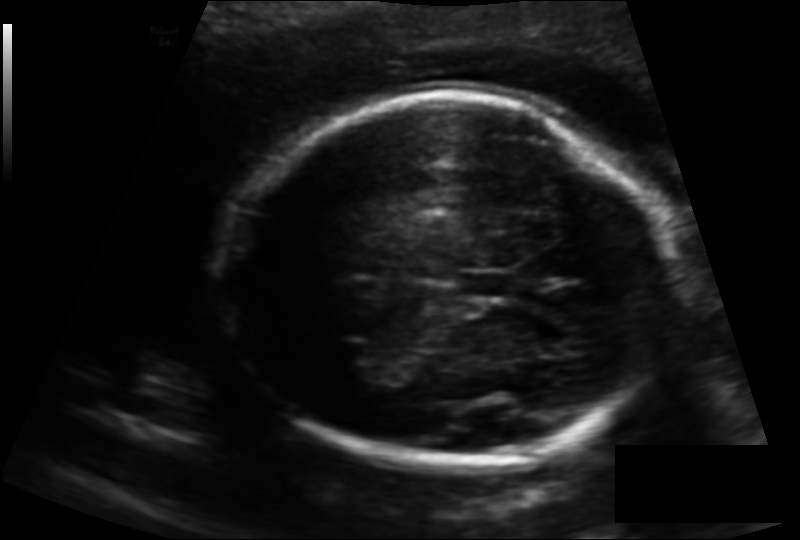
Fetal head ultrasound. Image width: 112.7 mm. Give [x1,y1,x2,y2] bounding boxes for each visible structure among: fetal head, CSP, LV.

Head: [224,95,677,465]
CSP: [461,270,515,299]
Lateral ventricle: [325,340,387,383]